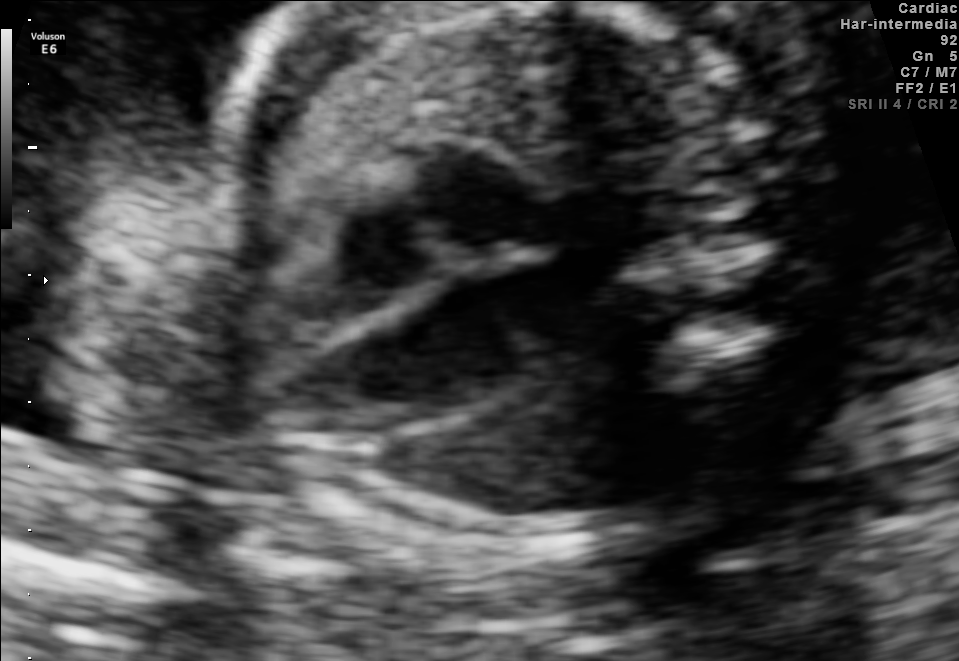
Classify this ultrasound image as one of these — fetal abdomen, fetal brain, fetal femur, fetal thorax, maternal cervix, or other. If it's fetal brain and one of the three standard brain planes (trans-thalamic, trans-cerebellum, trans-ventricular), name which.

Fetal thorax